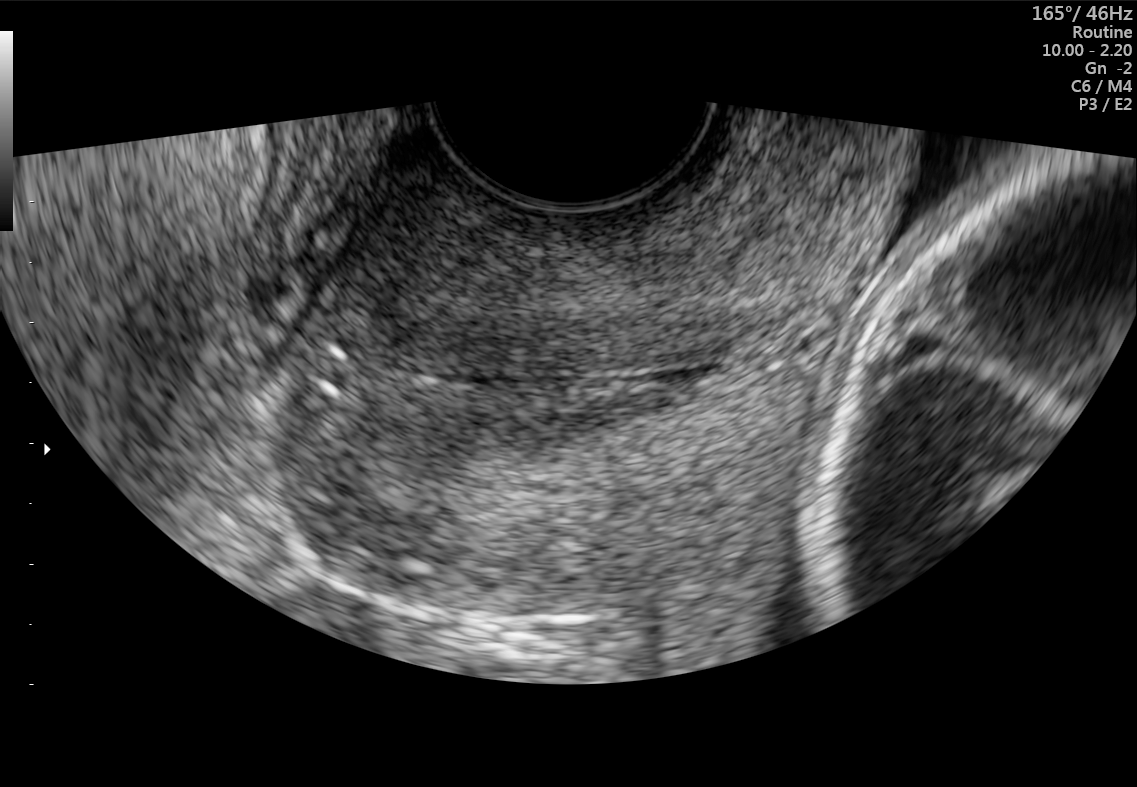
Classify this ultrasound image as one of these — fetal abdomen, fetal brain, fetal femur, fetal thorax, maternal cervix, or other. If it's fetal brain and one of the three standard brain planes (trans-thalamic, trans-cerebellum, trans-ventricular), name which.

Maternal cervix